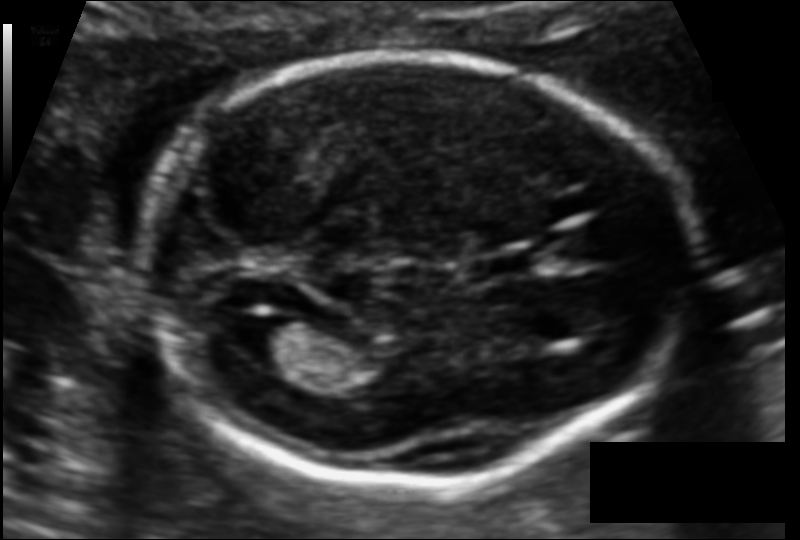
Estimate the fetal head circumference from this 2D ultrasound.

Head circumference: 168.9 mm (image width 85.1 mm).